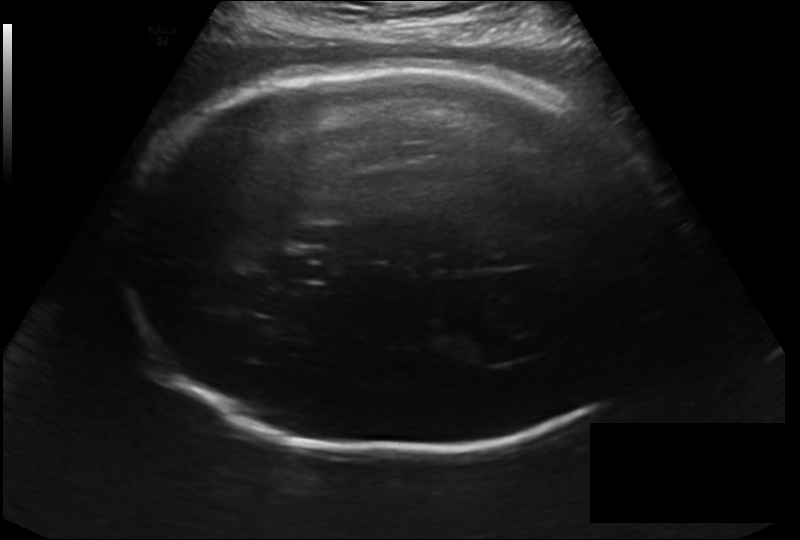
From this fetal ultrasound, estimate the head circumference (image width 171.6 mm).

Head circumference: 327.1 mm.